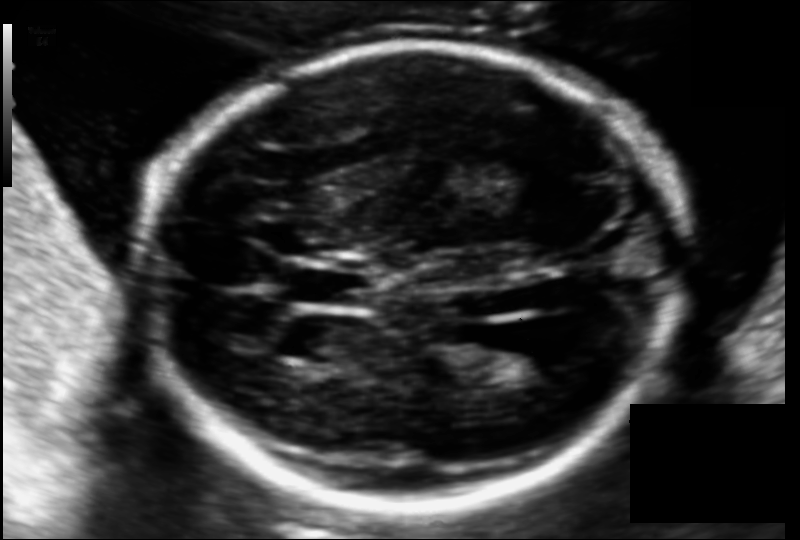
Fetal head ultrasound. Image width: 94.4 mm. Give [x1,y1,x2,y2] bounding boxes for each visible structure among: fetal head, CSP, LV.

Head: [143,45,683,508]
CSP: [290,269,366,307]
Lateral ventricle: [470,330,560,388]